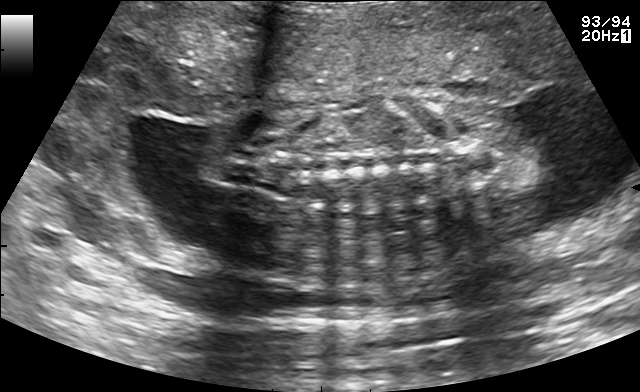
This is a 2D ultrasound frame. Does it show fetal abdomen, fetal brain, fetal femur, fetal thorax, maternal cervix, or other? If it's fetal brain and one of the three standard brain planes (trans-thalamic, trans-cerebellum, trans-ventricular), name which.

Other